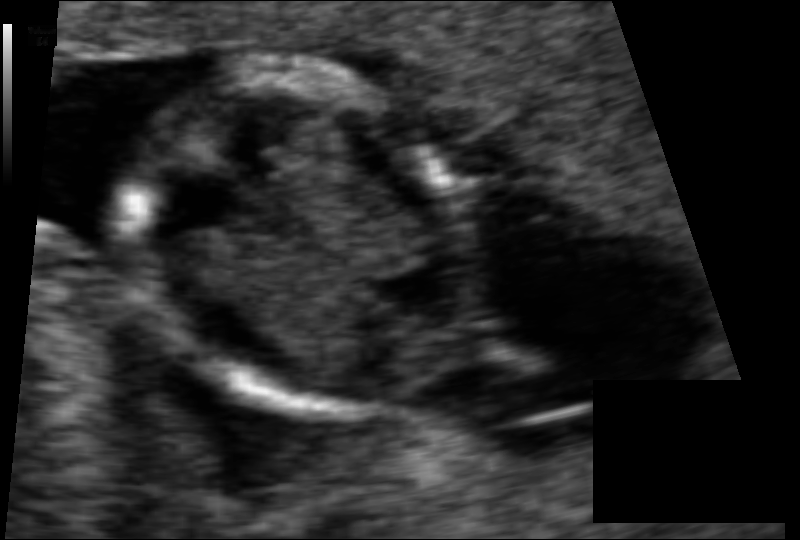
Estimate the fetal head circumference from this 2D ultrasound.

Head circumference: 74.7 mm (image width 52.2 mm).